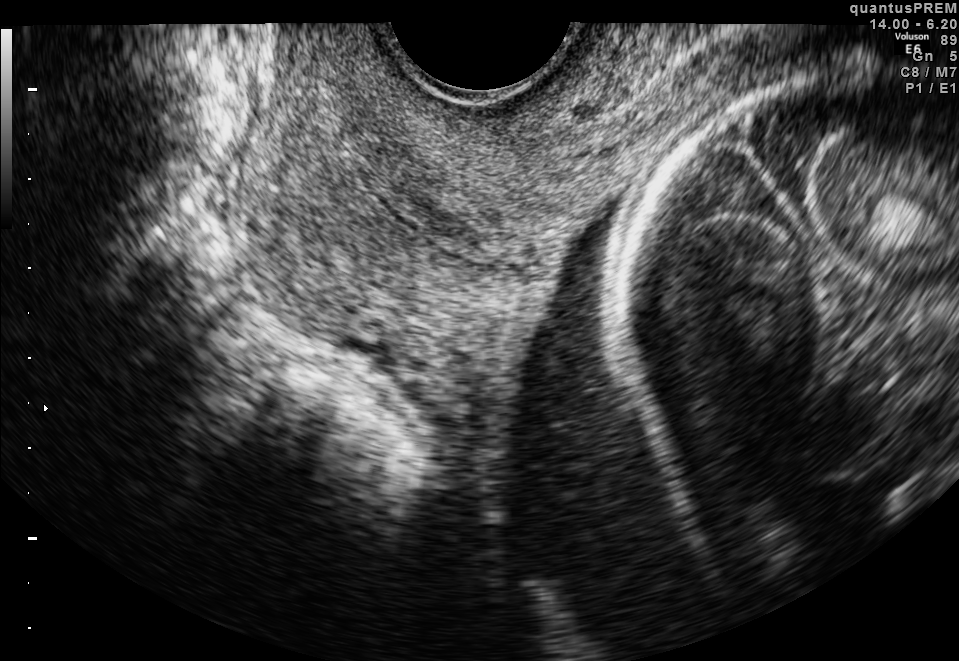
Identify the standard plane in this ultrasound image: fetal abdomen, fetal brain, fetal femur, fetal thorax, maternal cervix, or other. If it's fetal brain and one of the three standard brain planes (trans-thalamic, trans-cerebellum, trans-ventricular), name which.

Maternal cervix